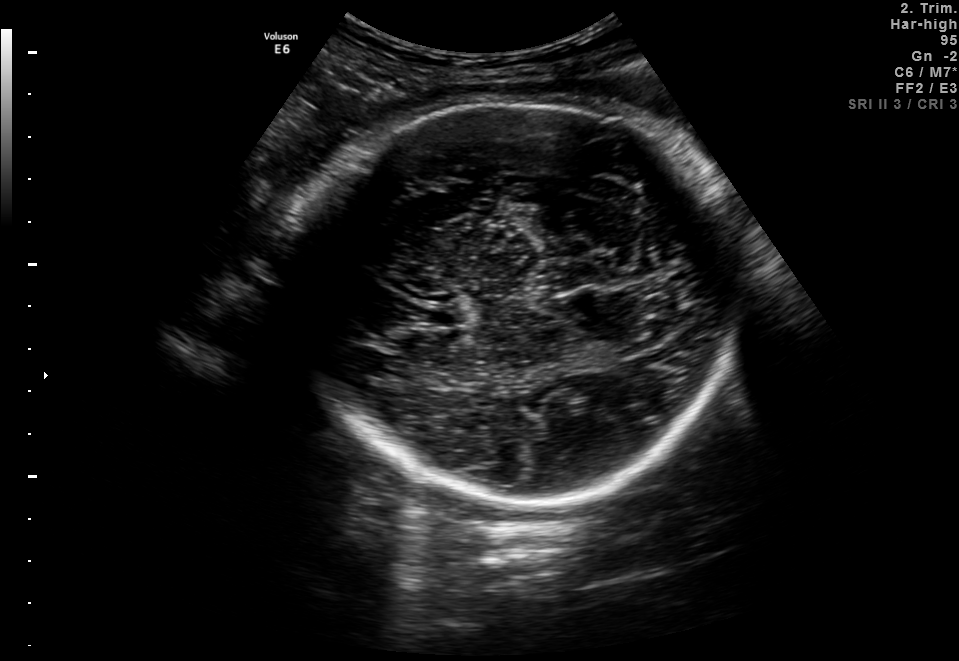
In this fetal brain, trans-thalamic plane, give the bounding box of the cavum septum pellucidum.

[413,301,464,331]